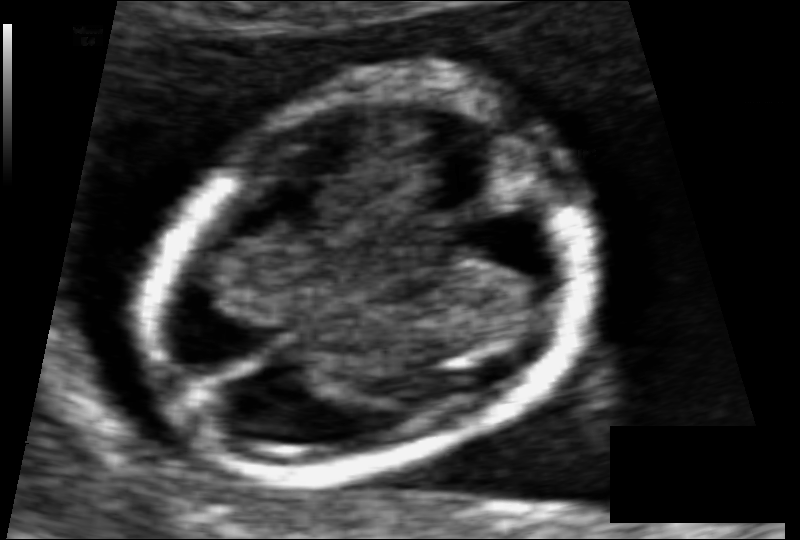
From this fetal ultrasound, estimate the head circumference (image width 49.2 mm).

Head circumference: 83.6 mm.